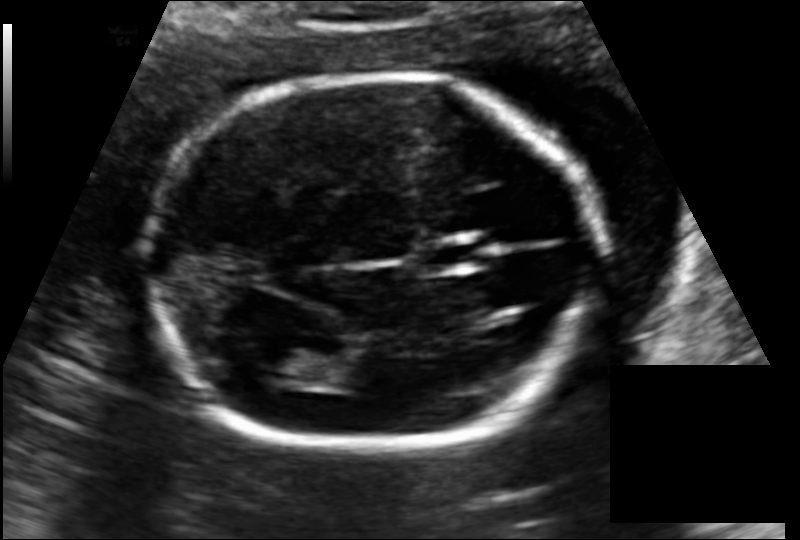
Fetal head ultrasound. Image width: 101.6 mm. Where is the lateral ventricle?

Lateral ventricle bounding box: [259,342,325,392]